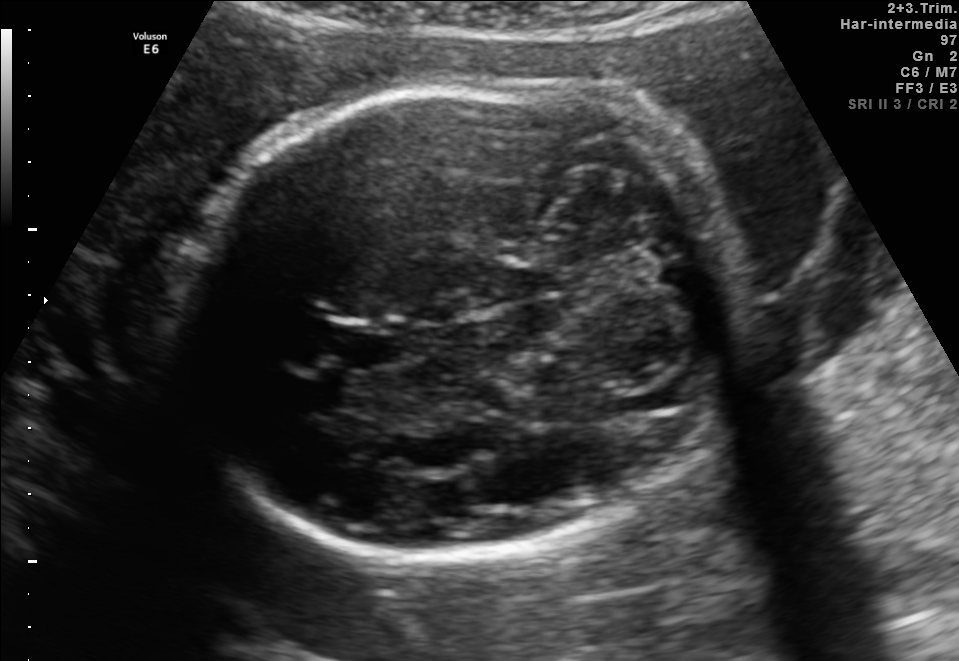
In this fetal brain, trans-cerebellum plane, give the bounding box of the cavum septum pellucidum.

[317,318,397,371]